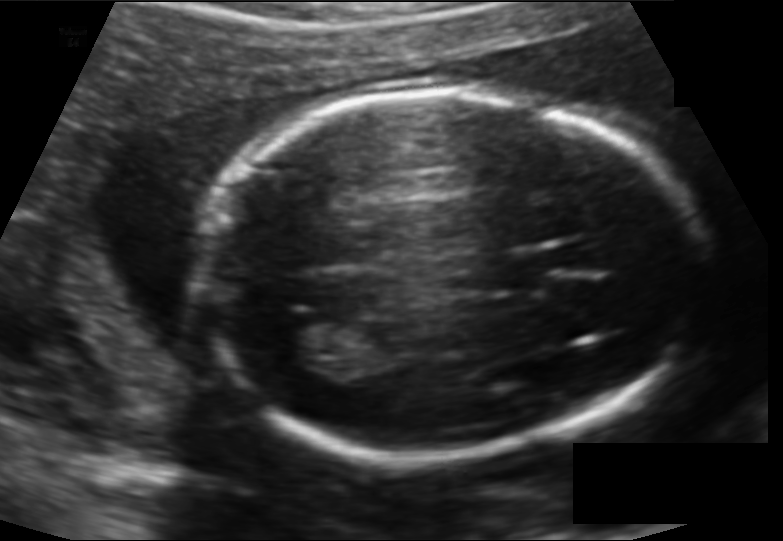
From this fetal ultrasound, estimate the head circumference (image width 100.2 mm).

Head circumference: 182.9 mm.